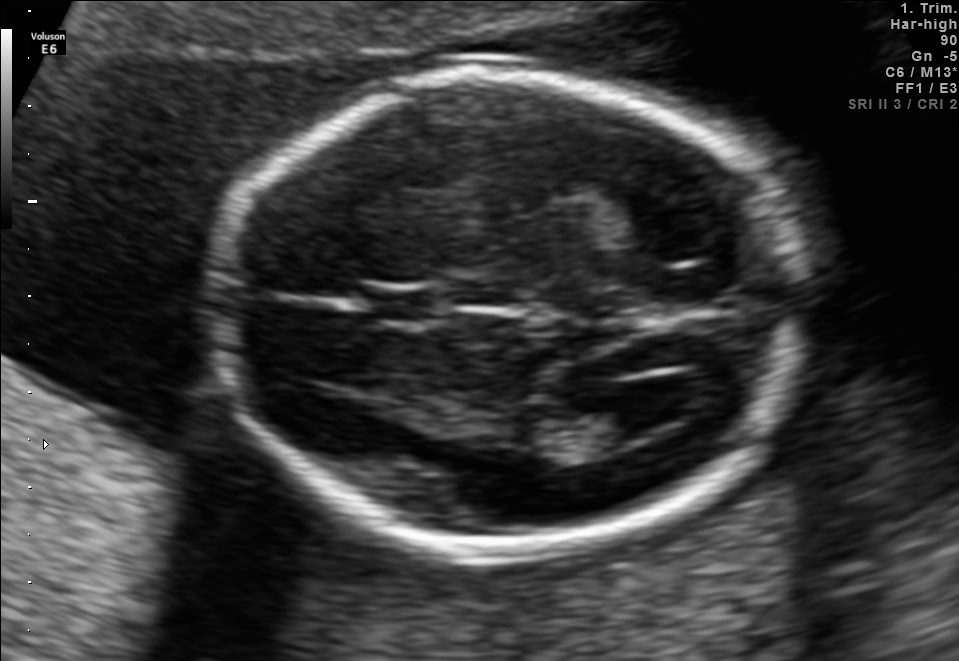
In this fetal brain, trans-ventricular plane, give the bounding box of the cavum septum pellucidum.

[369,291,434,321]